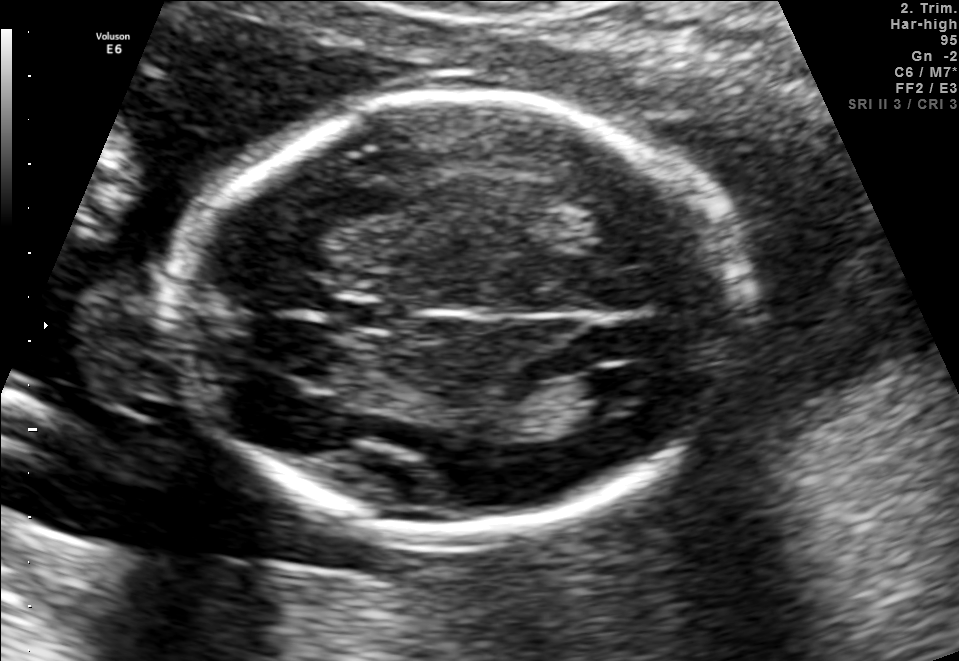
In this fetal brain, trans-ventricular plane, give the bounding box of the fetal head.

[167,85,762,546]